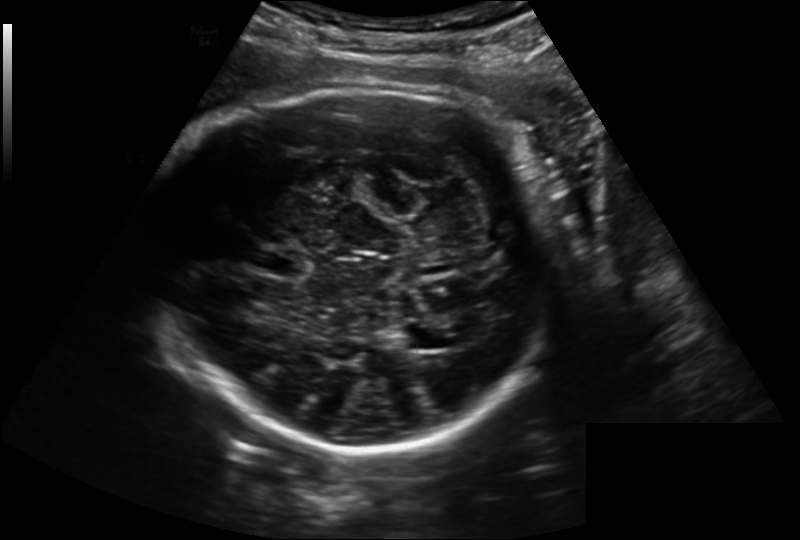
In this fetal head ultrasound, give the bounding box of the lateral ventricle. Image width: 177.2 mm.

[398,327,439,349]